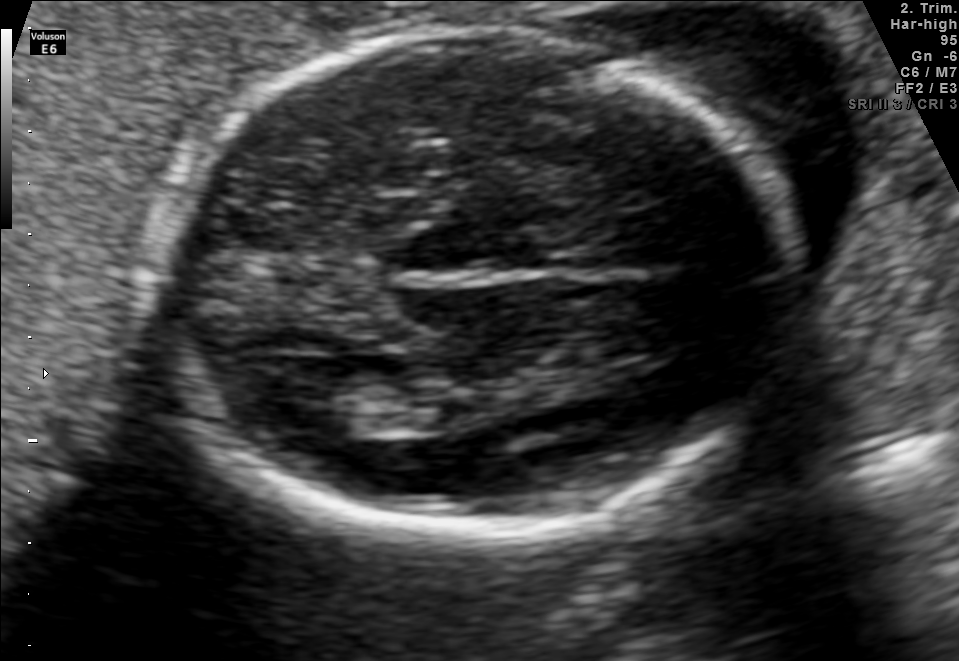
Fetal brain, trans-thalamic plane. Locate the lateral ventricle.

Lateral ventricle: [276,376,387,438]